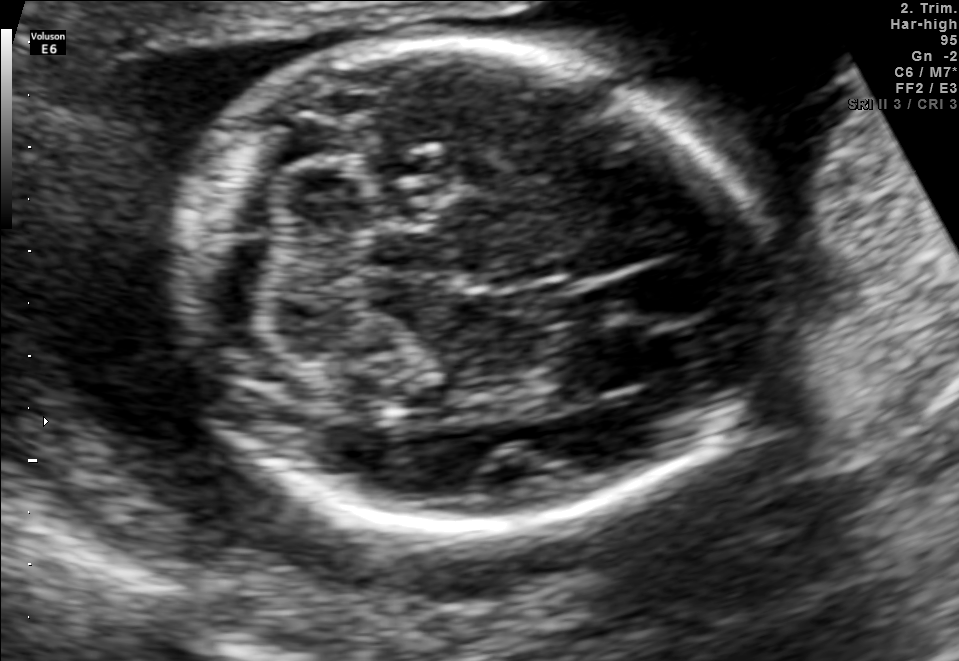
Fetal brain, trans-cerebellum plane. Give [x1,y1,x2,y2] bounding boxes for each visible structure among: fetal head, CSP, LV.

Head: [183,41,770,532]